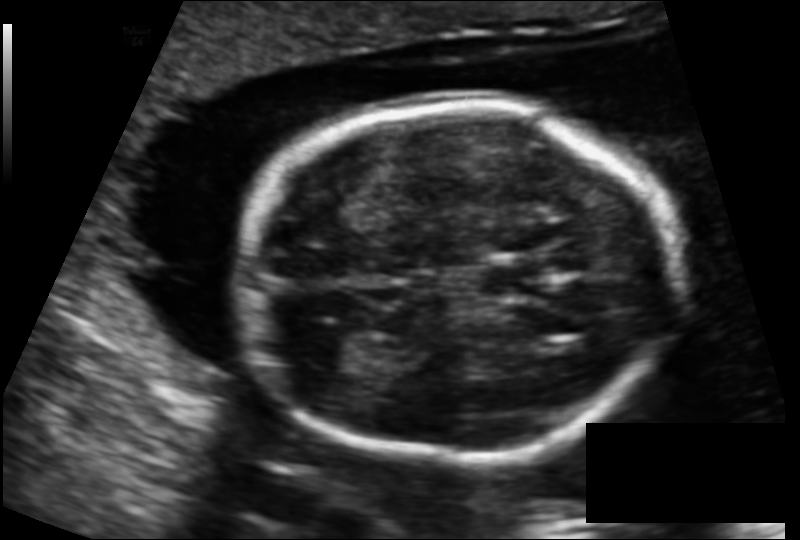
Fetal head ultrasound. Image width: 104.4 mm. Give [x1,y1,x2,y2] bounding boxes for each visible structure among: fetal head, CSP, LV.

Head: [239,103,679,465]
CSP: [479,261,549,302]
Lateral ventricle: [301,325,381,374]